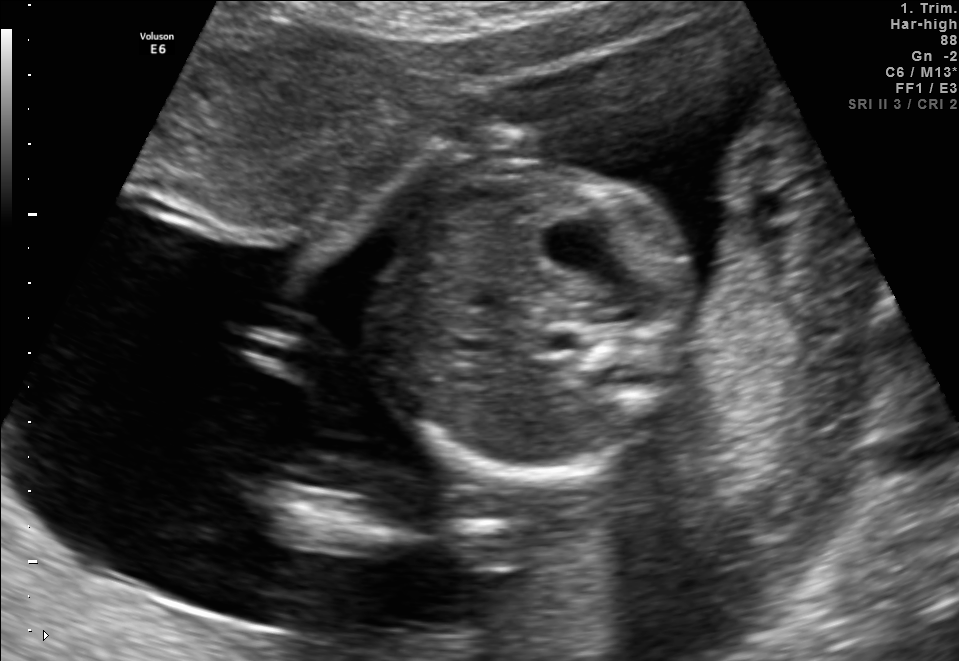
This is a 2D ultrasound frame. Does it show fetal abdomen, fetal brain, fetal femur, fetal thorax, maternal cervix, or other? If it's fetal brain and one of the three standard brain planes (trans-thalamic, trans-cerebellum, trans-ventricular), name which.

Fetal abdomen